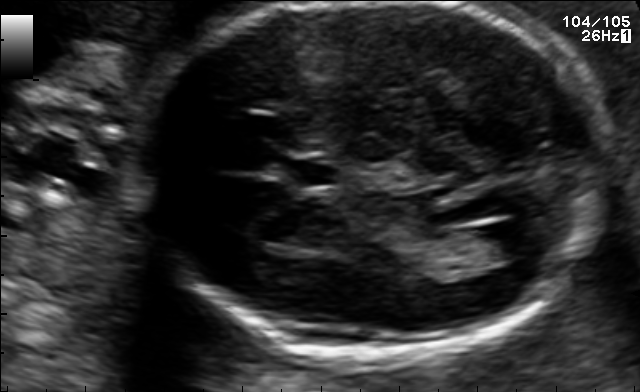
Fetal brain, trans-ventricular plane. Where is the fetal head?

Head bounding box: [119,3,619,365]